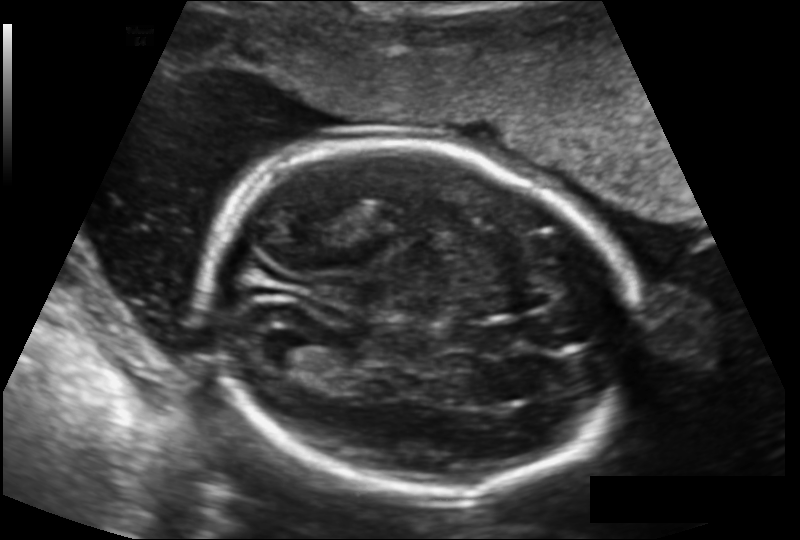
In this fetal head ultrasound, give the bounding box of the fetal head. Image width: 114.2 mm.

[204,141,634,495]